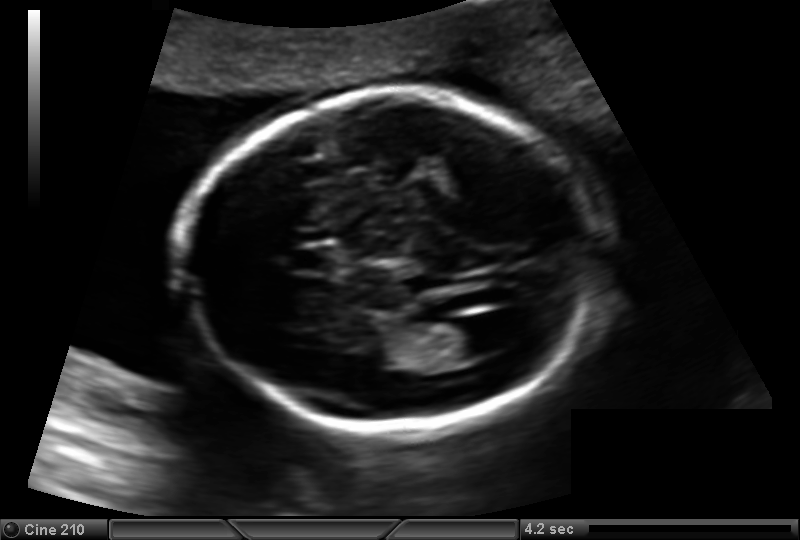
What is the fetal head circumference? Image width is 109.7 mm.

168.1 mm